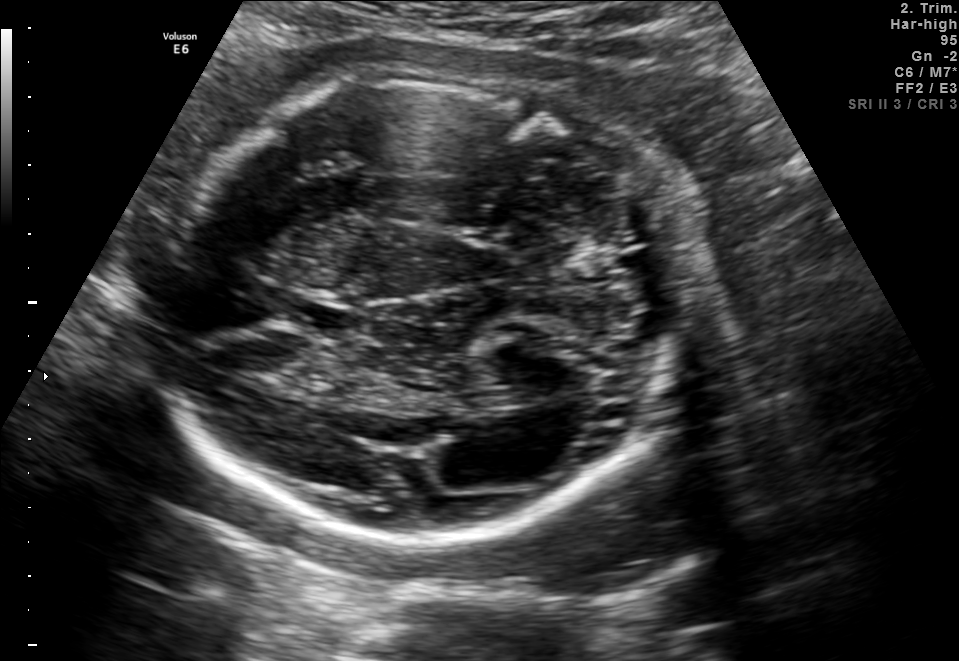
In this fetal brain, trans-thalamic plane, give the bounding box of the lateral ventricle.

[459,387,529,408]